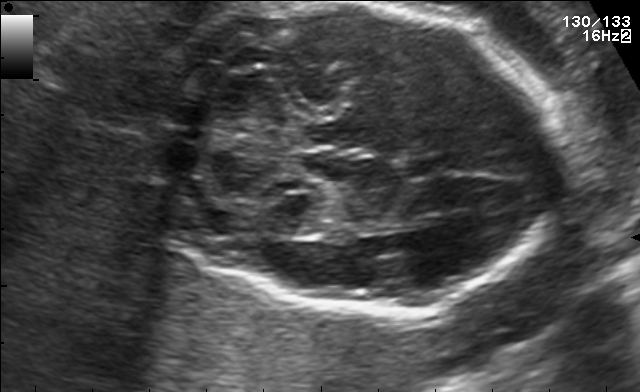
In this fetal brain, trans-cerebellum plane, give the bounding box of the cavum septum pellucidum.

[399,151,455,182]